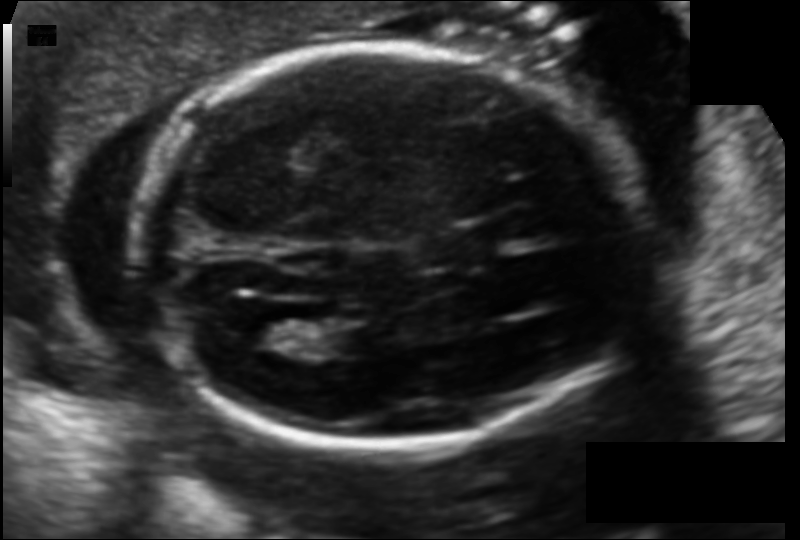
In this fetal head ultrasound, give the bounding box of the cavum septum pellucidum. Image width: 96.5 mm.

[421,230,485,272]